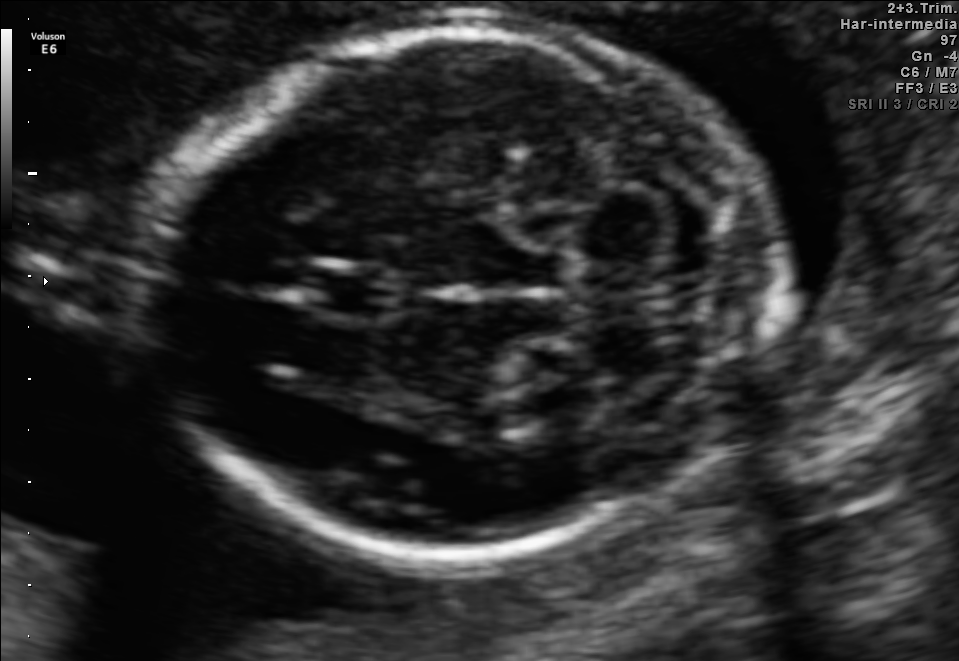
Fetal brain, trans-cerebellum plane. Where is the fetal head?

Head bounding box: [145,28,782,551]